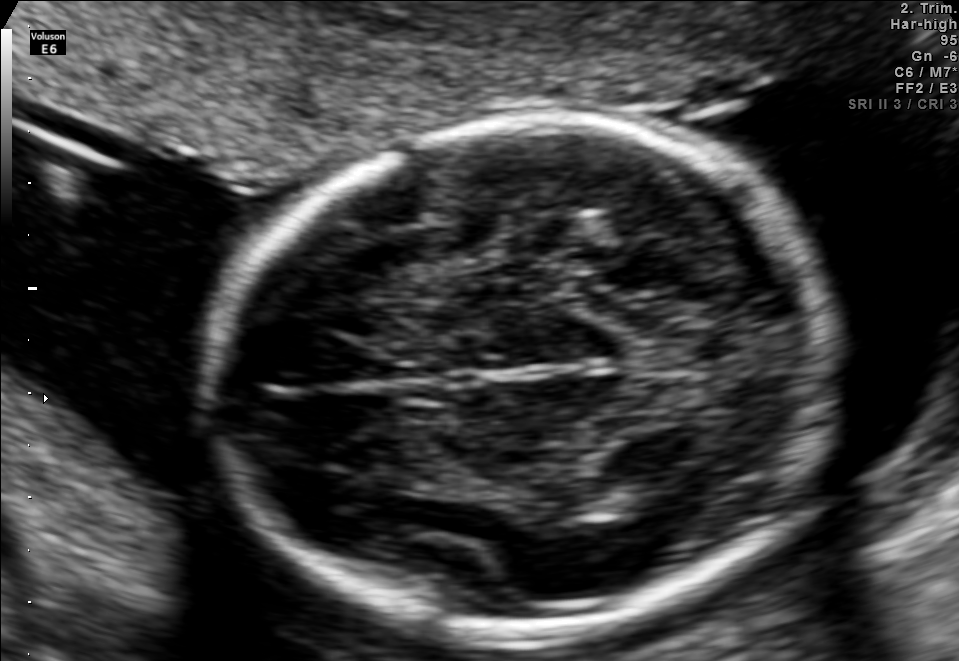
Fetal brain, trans-thalamic plane. Give [x1,y1,x2,y2] bounding boxes for each visible structure among: fetal head, CSP, LV.

Head: [211,118,830,633]